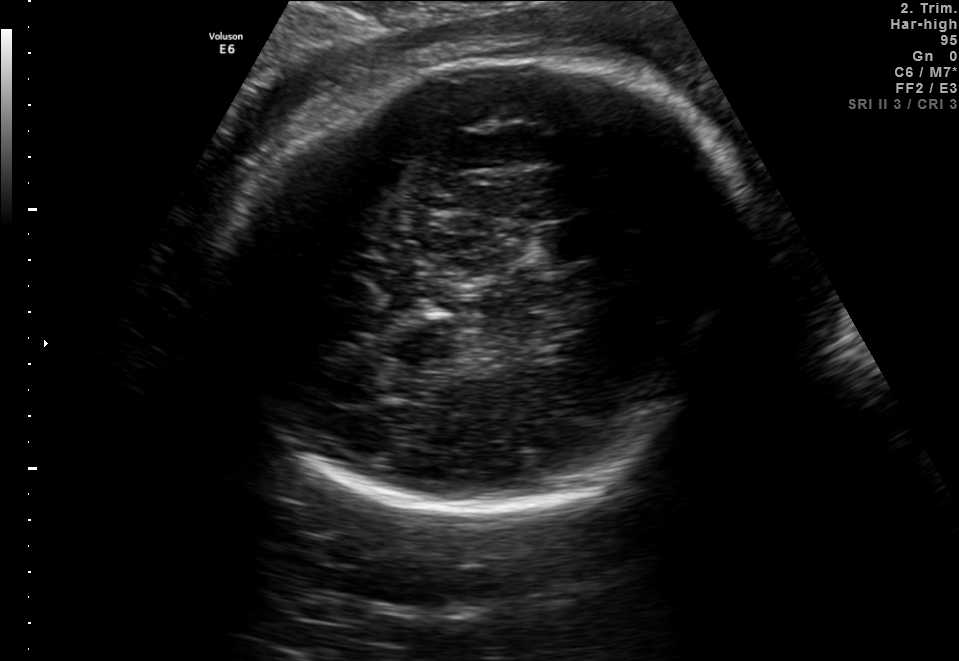
In this fetal brain, trans-thalamic plane, give bounding boxes for the head outline, cavum septum pellucidum (CSP), and lateral ventricle (LV), where visible.

Head: [213,62,764,511]
CSP: [536,214,603,268]